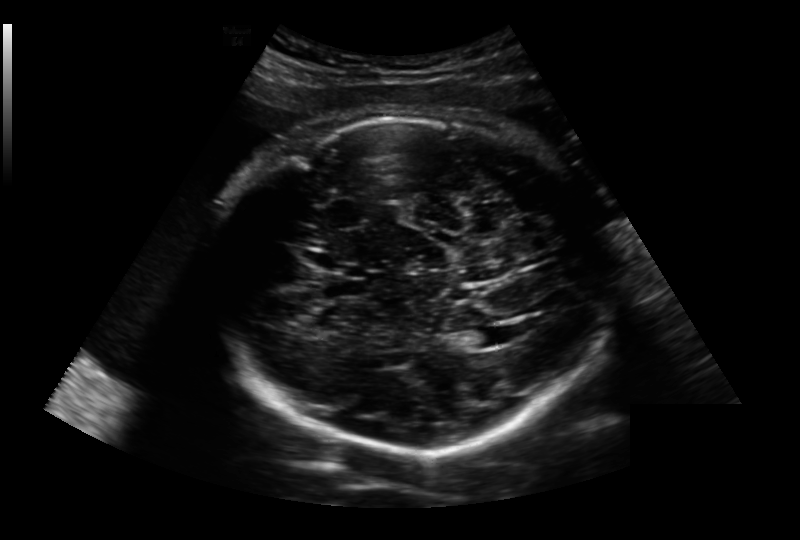
Estimate the fetal head circumference from this 2D ultrasound.

Head circumference: 285.0 mm (image width 188.7 mm).